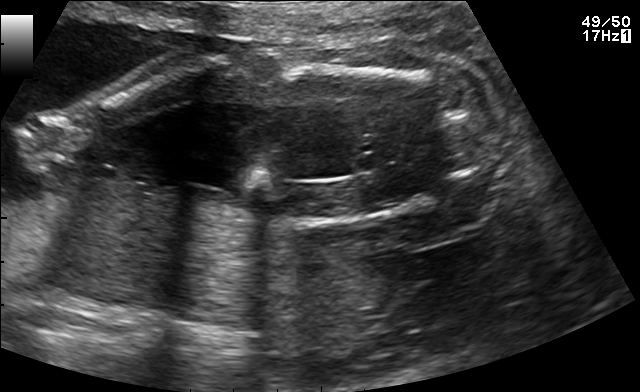
Identify the standard plane in this ultrasound image: fetal abdomen, fetal brain, fetal femur, fetal thorax, maternal cervix, or other. If it's fetal brain and one of the three standard brain planes (trans-thalamic, trans-cerebellum, trans-ventricular), name which.

Fetal femur